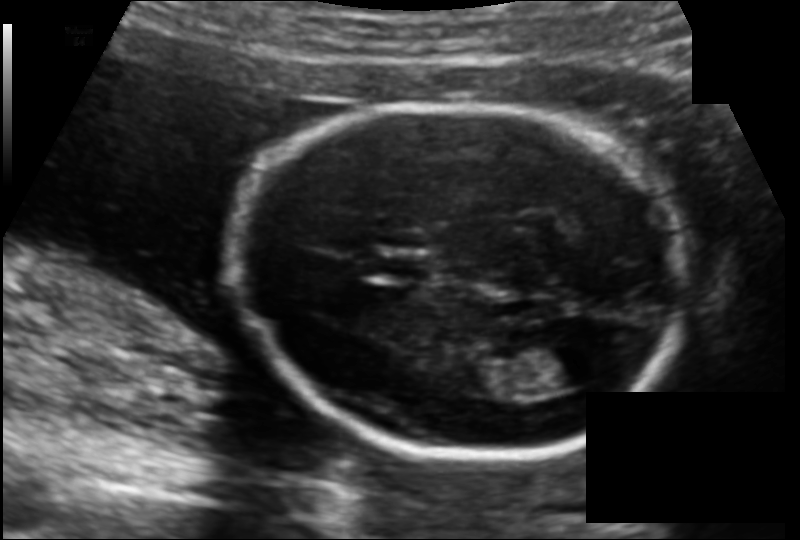
Fetal head ultrasound. Image width: 100.4 mm. Locate the cavum septum pellucidum.

CSP: [378,253,433,280]